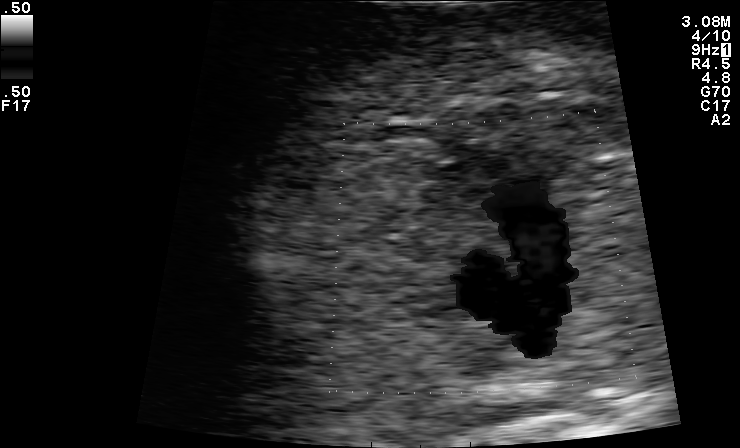
This is a 2D ultrasound frame. Does it show fetal abdomen, fetal brain, fetal femur, fetal thorax, maternal cervix, or other? If it's fetal brain and one of the three standard brain planes (trans-thalamic, trans-cerebellum, trans-ventricular), name which.

Other